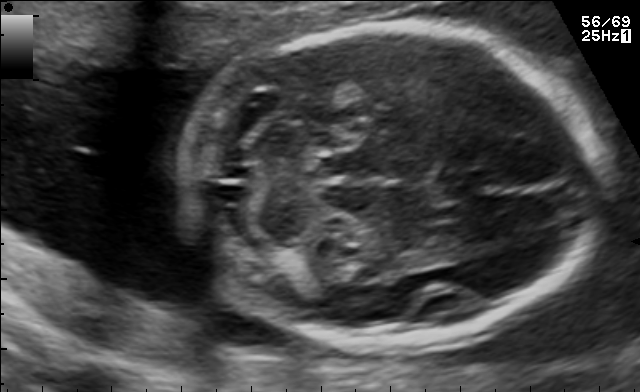
Fetal brain, trans-cerebellum plane. Locate the fetal head and, if visible, the cavum septum pellucidum (CSP) and lateral ventricle (LV). Give bounding boxes as [x1,y1,x2,y2].

Head: [184,23,606,342]
CSP: [429,162,497,208]